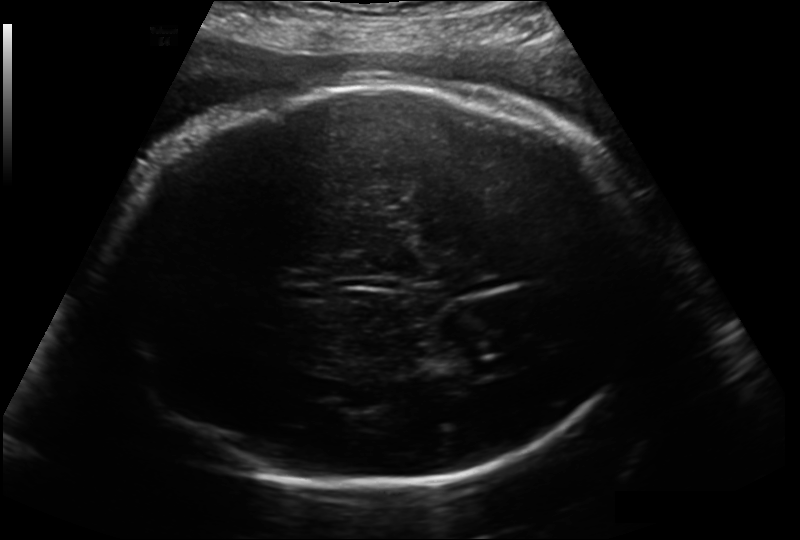
From this fetal ultrasound, estimate the head circumference (image width 171.3 mm).

Head circumference: 317.6 mm.